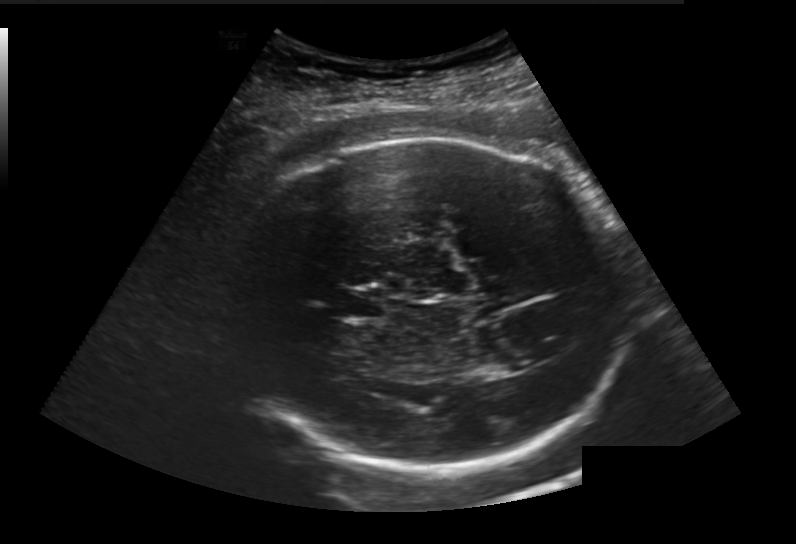
In this fetal head ultrasound, give bounding boxes for the head outline, cavum septum pellucidum (CSP), and lateral ventricle (LV), where visible. Image width: 187.6 mm.

Head: [231,137,630,472]
CSP: [338,288,384,318]